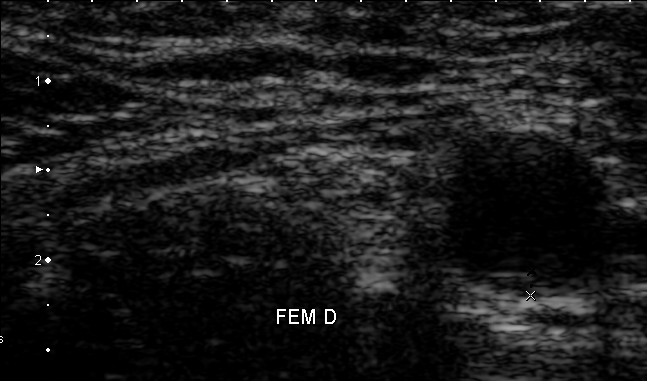
Identify the standard plane in this ultrasound image: fetal abdomen, fetal brain, fetal femur, fetal thorax, maternal cervix, or other. If it's fetal brain and one of the three standard brain planes (trans-thalamic, trans-cerebellum, trans-ventricular), name which.

Other